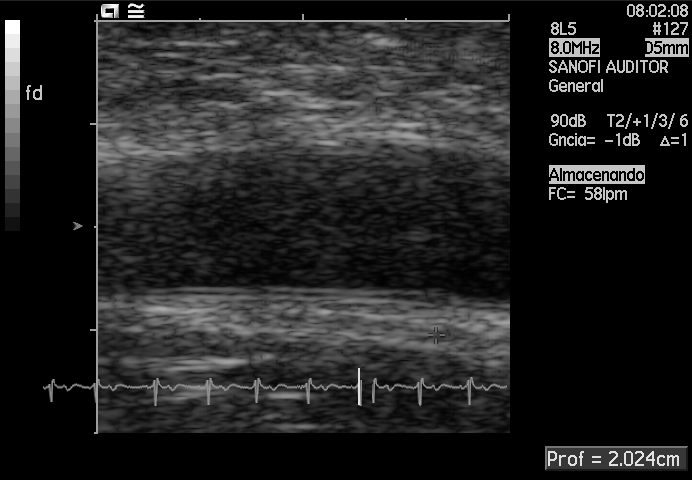
Classify this ultrasound image as one of these — fetal abdomen, fetal brain, fetal femur, fetal thorax, maternal cervix, or other. If it's fetal brain and one of the three standard brain planes (trans-thalamic, trans-cerebellum, trans-ventricular), name which.

Other